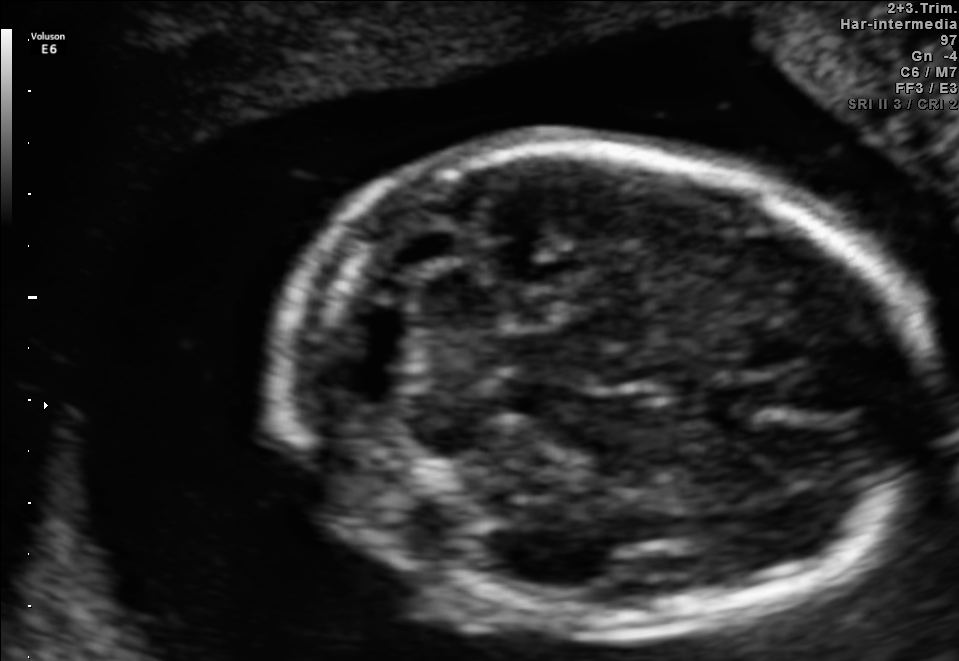
In this fetal brain, trans-cerebellum plane, give bounding boxes for the head outline, cavum septum pellucidum (CSP), and lateral ventricle (LV), where visible.

Head: [272,146,925,637]
CSP: [697,375,780,427]